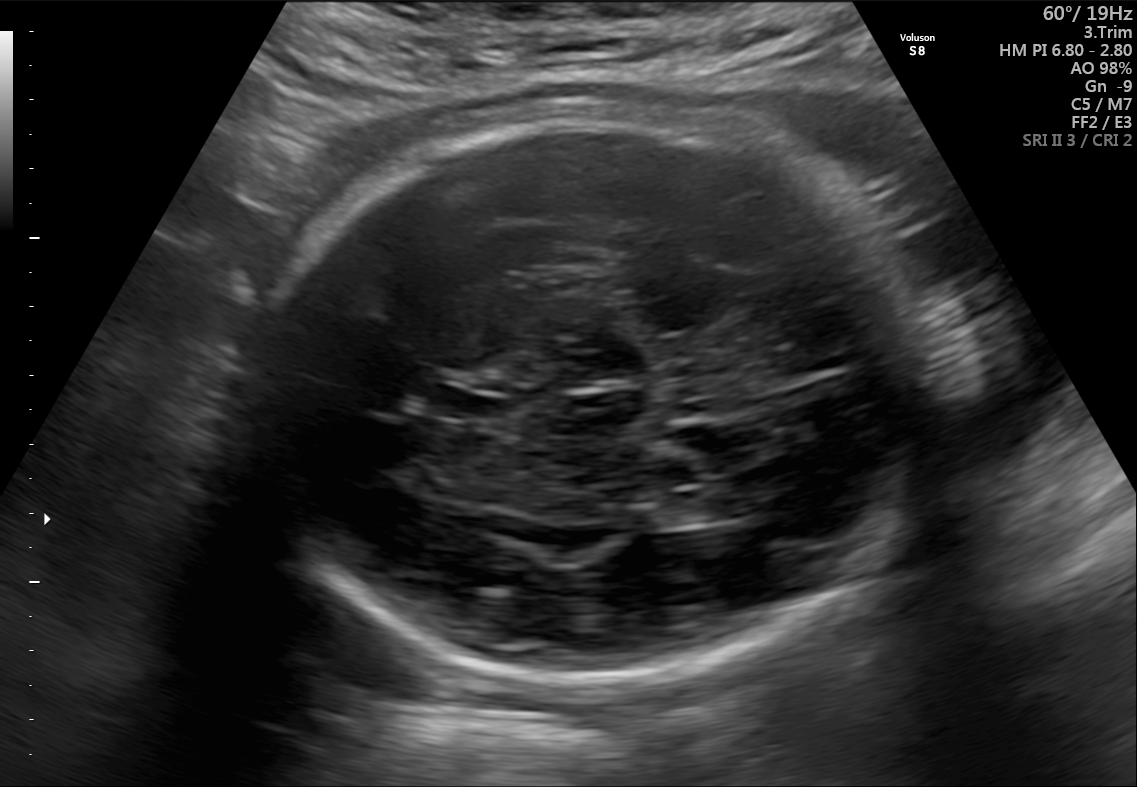
Fetal brain, trans-ventricular plane. Where is the fetal head?

Head bounding box: [248,104,937,700]